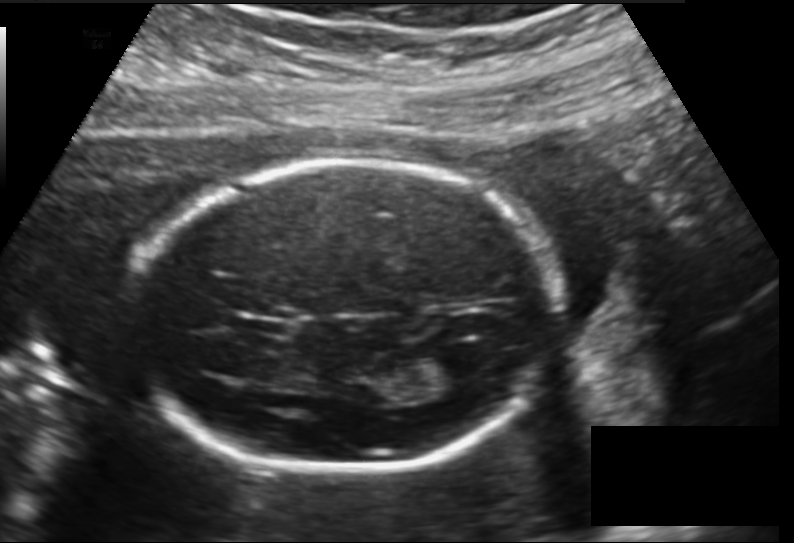
Fetal head ultrasound. Image width: 124.7 mm. Locate the lateral ventricle.

Lateral ventricle: [417,344,476,390]